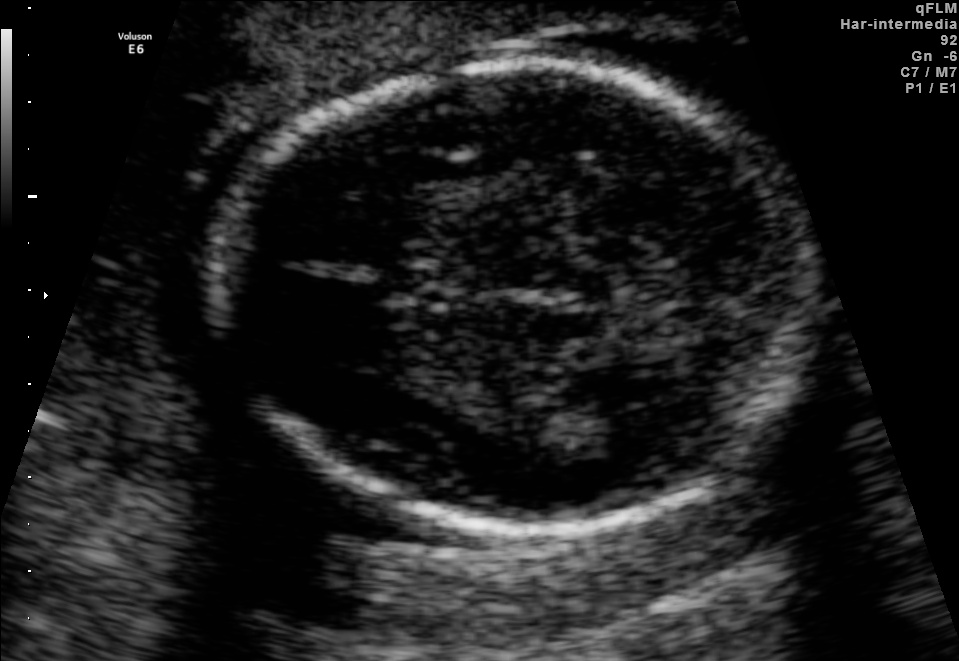
In this fetal brain, trans-thalamic plane, give the bounding box of the fetal head.

[219,62,816,525]